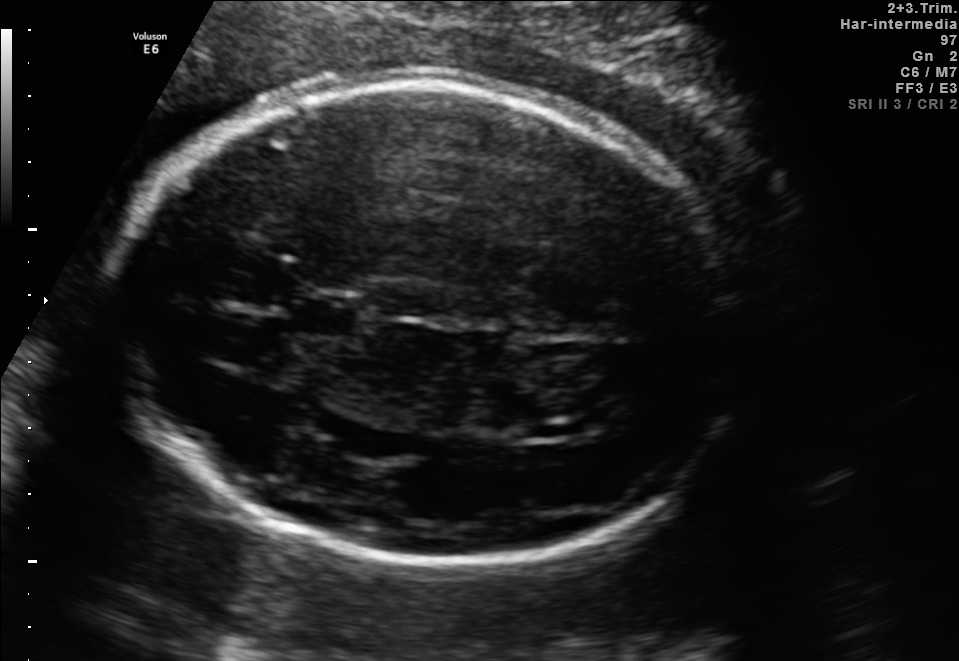
In this fetal brain, trans-ventricular plane, give bounding boxes for the head outline, cavum septum pellucidum (CSP), and lateral ventricle (LV), where visible.

Head: [100,68,763,577]
CSP: [280,293,371,339]